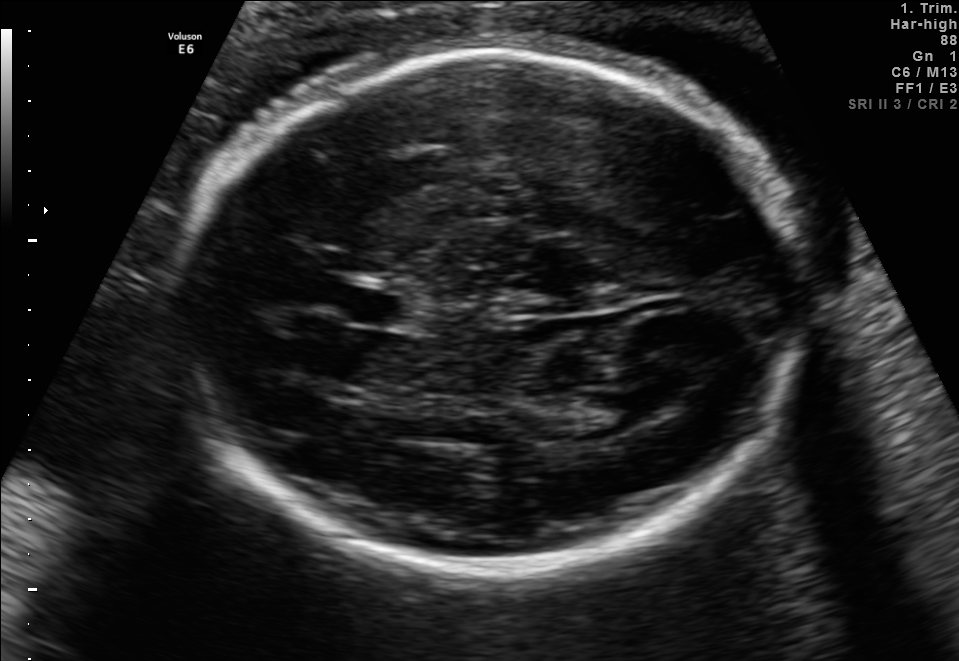
In this fetal brain, trans-thalamic plane, give the bounding box of the cavum septum pellucidum.

[343,286,411,328]